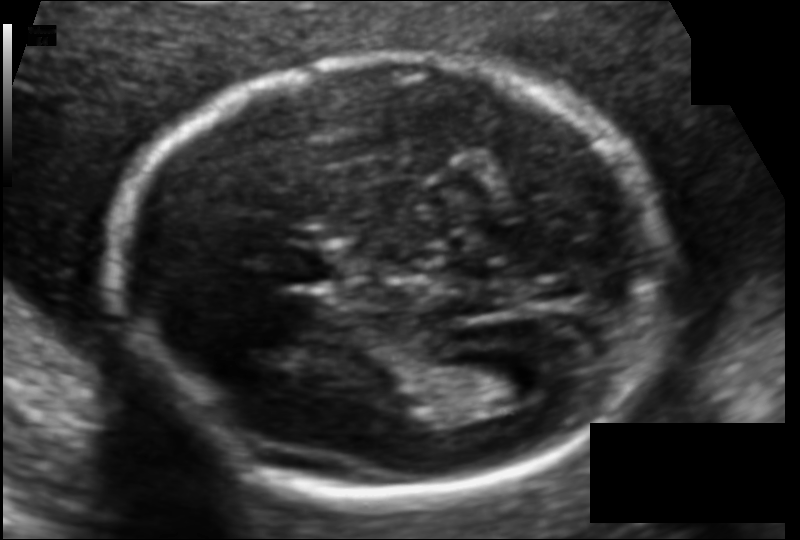
In this fetal head ultrasound, give the bounding box of the cavum septum pellucidum. Image width: 83.5 mm.

[270,245,334,287]